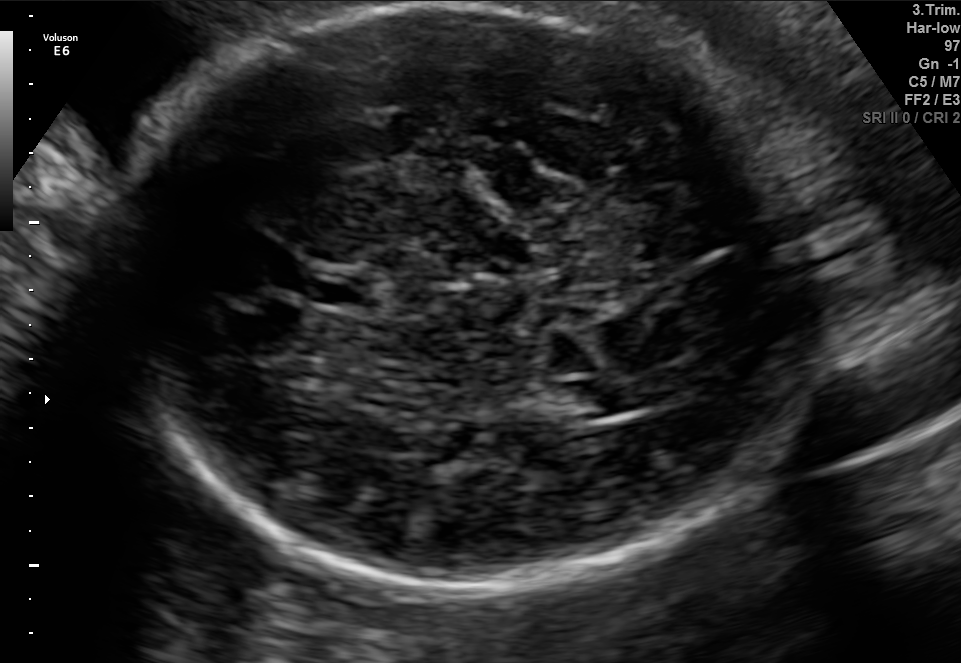
In this fetal brain, trans-ventricular plane, give bounding boxes for the head outline, cavum septum pellucidum (CSP), and lateral ventricle (LV), where visible.

Head: [84,4,845,601]
CSP: [311,270,371,311]
Lateral ventricle: [565,368,656,422]